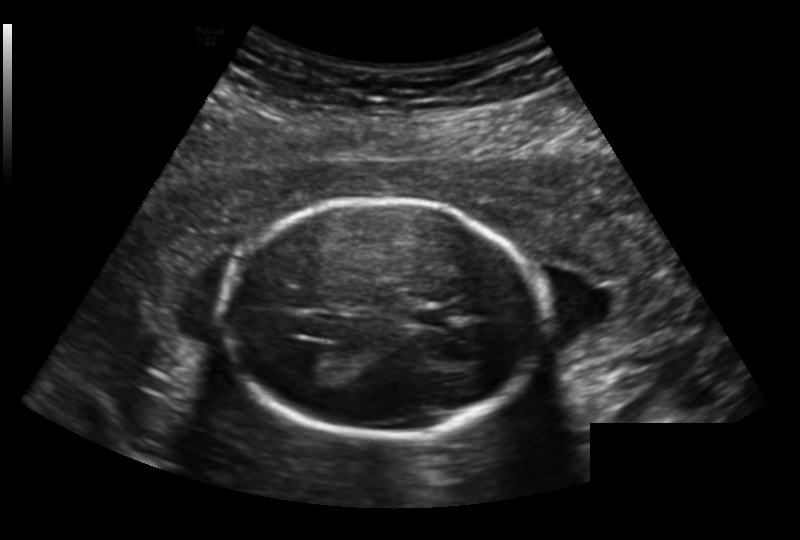
Fetal head ultrasound. Image width: 152.4 mm. Where is the lateral ventricle?

Lateral ventricle bounding box: [290,350,342,383]